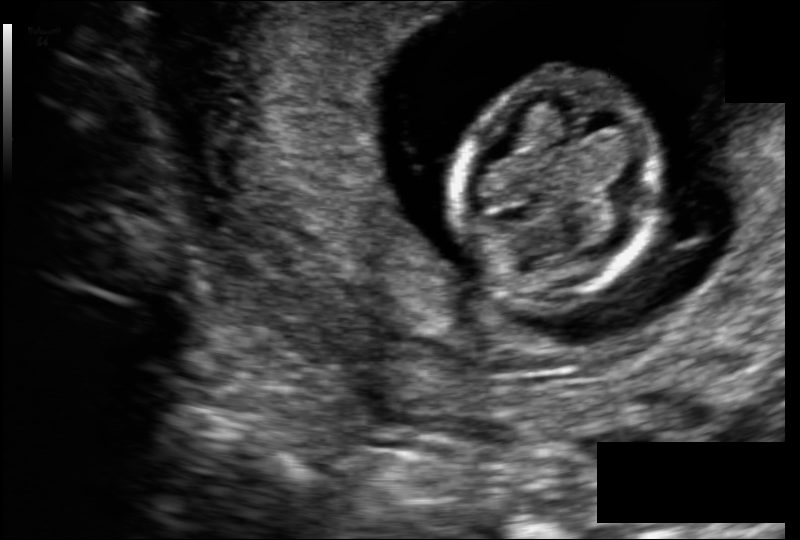
Estimate the fetal head circumference from this 2D ultrasound.

Head circumference: 79.5 mm (image width 87.2 mm).